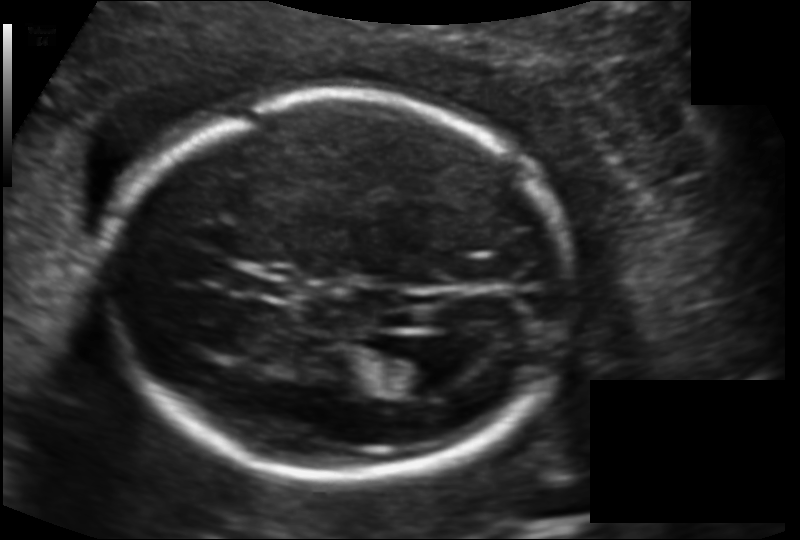
Estimate the fetal head circumference from this 2D ultrasound. Image width: 107.3 mm.

Head circumference: 183.5 mm.